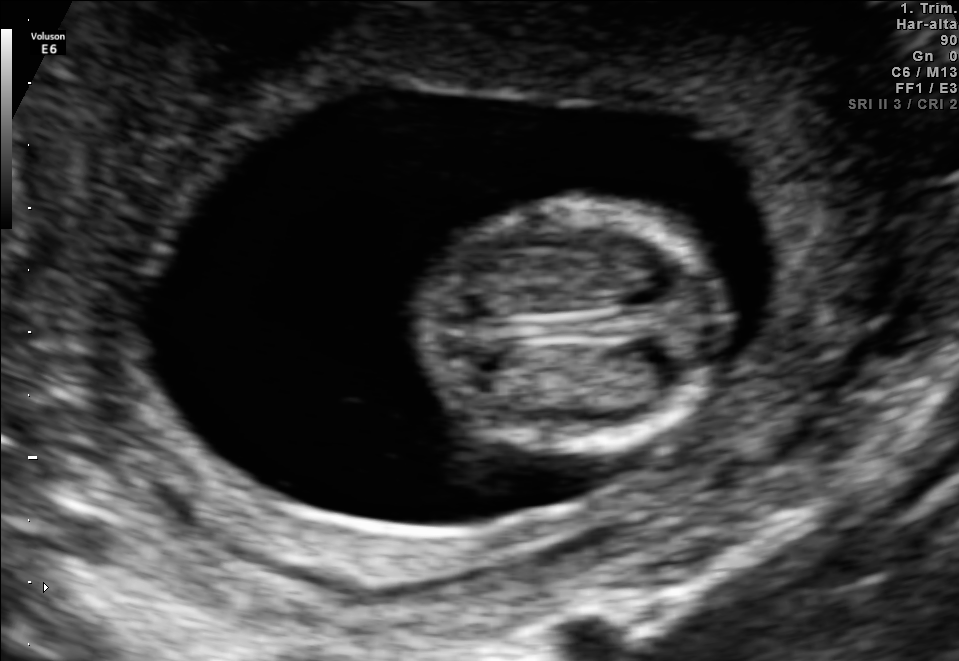
Identify the standard plane in this ultrasound image: fetal abdomen, fetal brain, fetal femur, fetal thorax, maternal cervix, or other. If it's fetal brain and one of the three standard brain planes (trans-thalamic, trans-cerebellum, trans-ventricular), name which.

Fetal brain